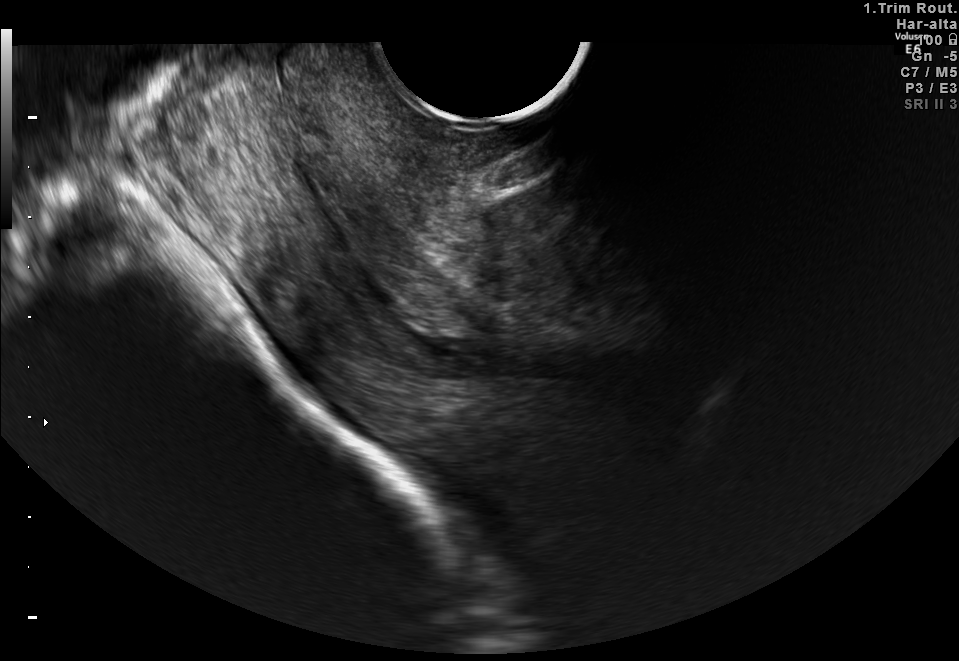
Which standard ultrasound plane is shown: fetal abdomen, fetal brain, fetal femur, fetal thorax, maternal cervix, or other? If it's fetal brain and one of the three standard brain planes (trans-thalamic, trans-cerebellum, trans-ventricular), name which.

Maternal cervix